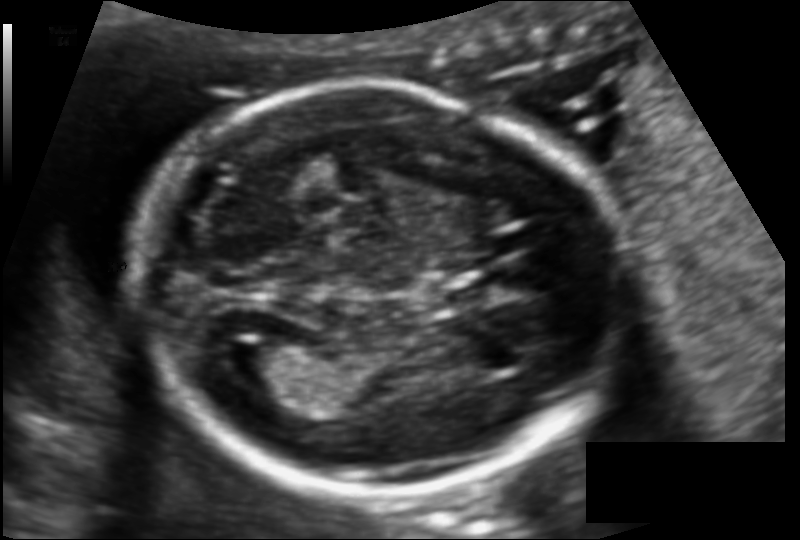
Fetal head ultrasound. Image width: 89.5 mm. Where is the lateral ventricle?

Lateral ventricle bounding box: [205,330,290,396]